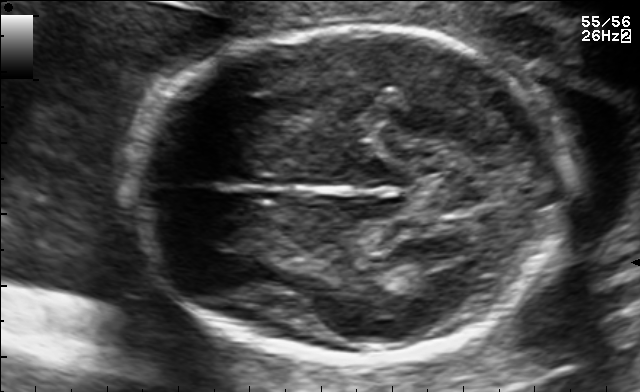
Fetal brain, trans-thalamic plane. Locate the fetal head.

Head: [127,26,572,359]